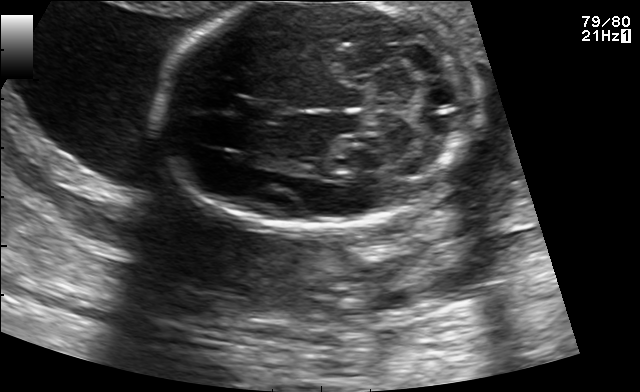
Fetal brain, trans-cerebellum plane. Where is the cavum septum pellucidum?

CSP bounding box: [236,97,287,125]